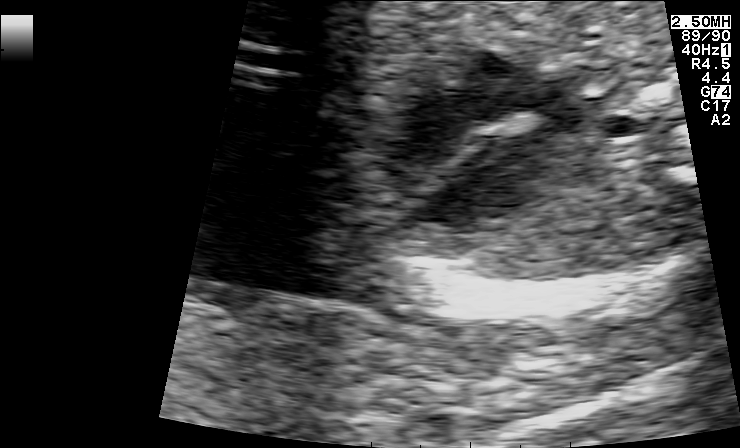
Identify the standard plane in this ultrasound image: fetal abdomen, fetal brain, fetal femur, fetal thorax, maternal cervix, or other. If it's fetal brain and one of the three standard brain planes (trans-thalamic, trans-cerebellum, trans-ventricular), name which.

Other